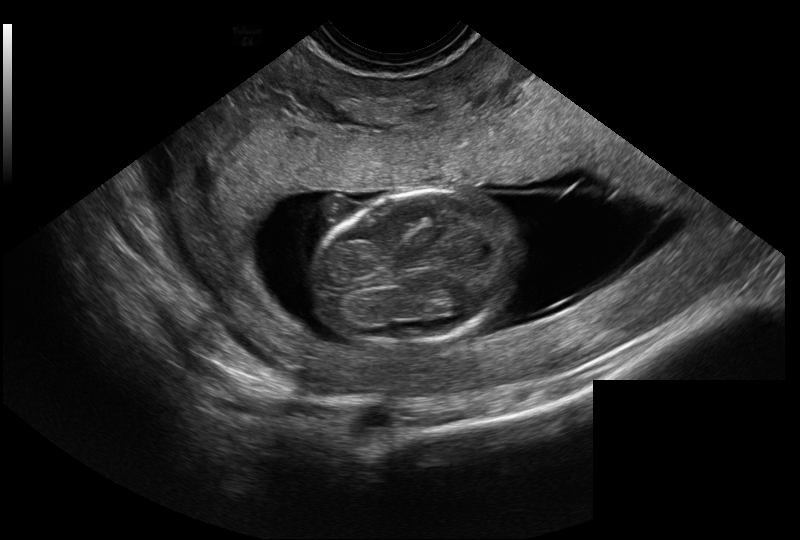
Fetal head ultrasound. Image width: 102.5 mm. Locate the fetal head and, if visible, the cavum septum pellucidum (CSP) and lateral ventricle (LV). Give bounding boxes as [x1,y1,x2,y2].

Head: [317,190,521,346]